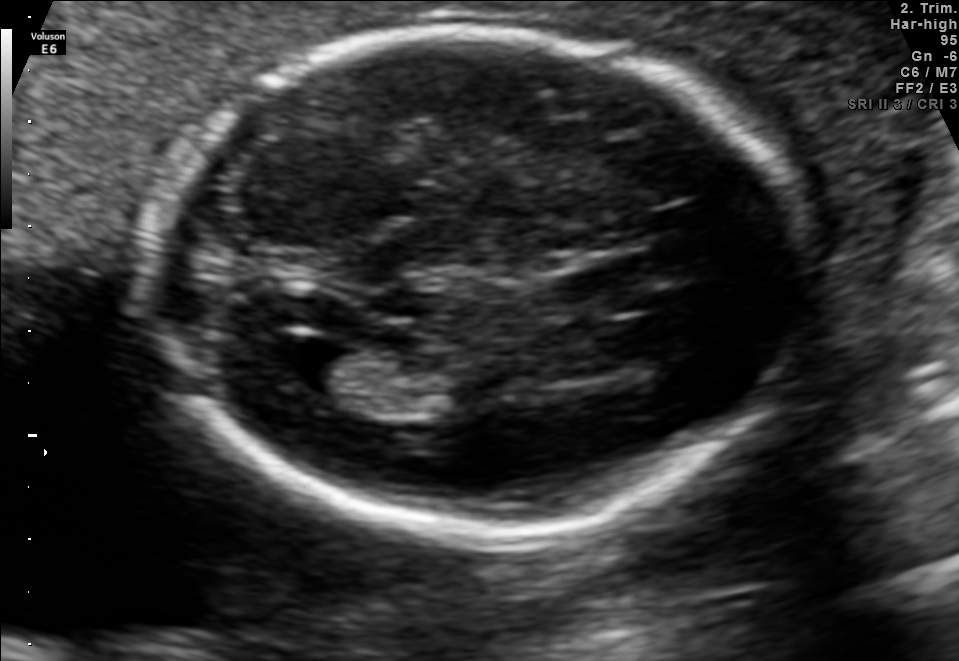
Fetal brain, trans-ventricular plane. Locate the fetal head.

Head: [146,23,813,542]